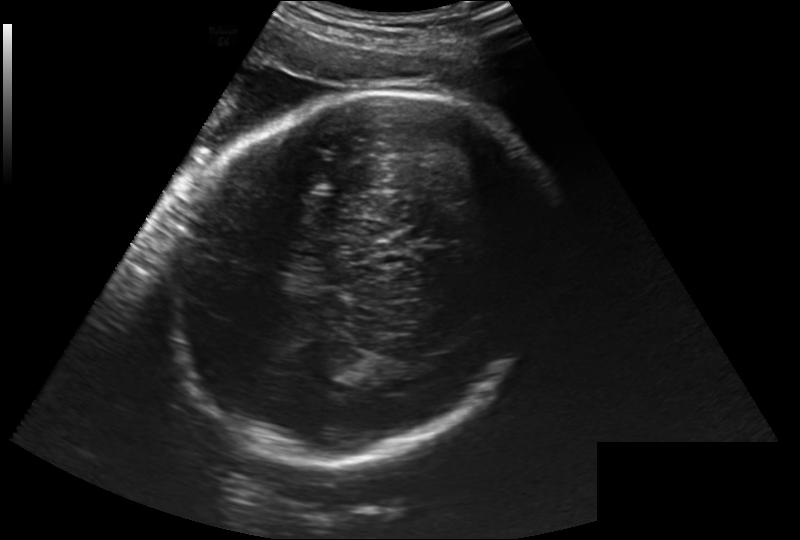
Estimate the fetal head circumference from this 2D ultrasound.

Head circumference: 321.3 mm (image width 208.2 mm).